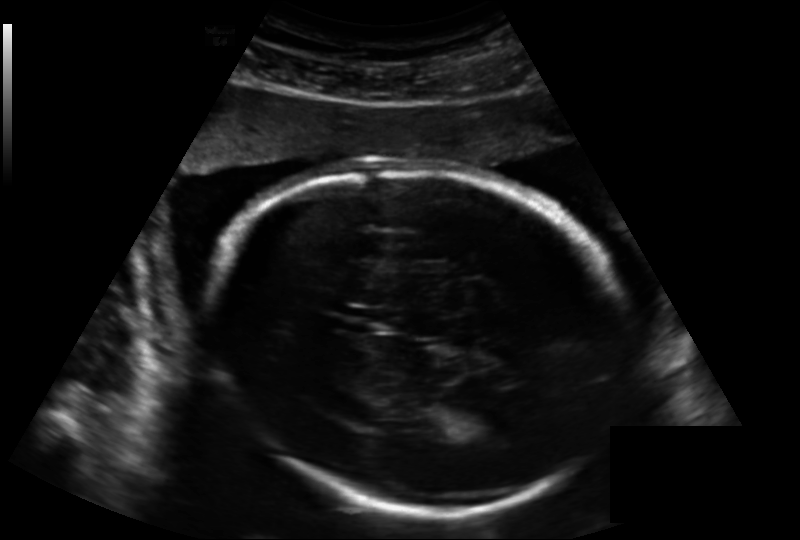
In this fetal head ultrasound, give the bounding box of the fetal head. Image width: 150.3 mm.

[204,167,632,510]